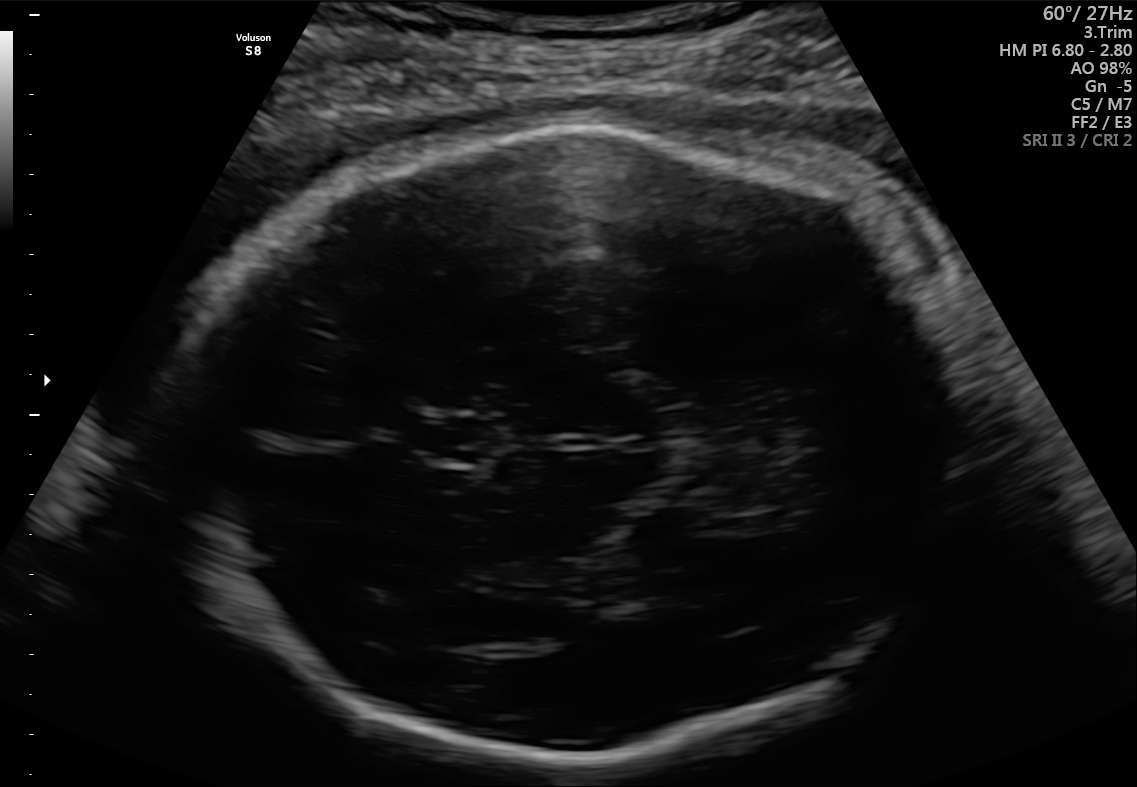
Fetal brain, trans-thalamic plane. Locate the fetal head.

Head: [166,130,992,764]